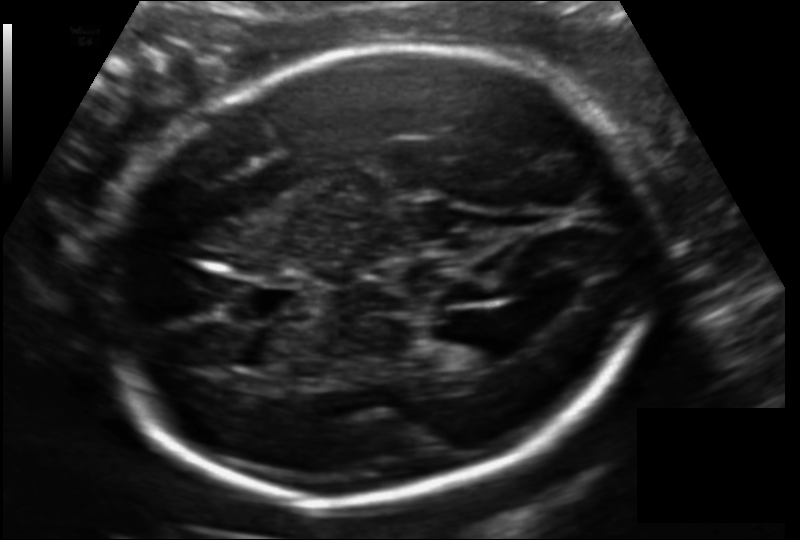
Fetal head ultrasound. Image width: 111.6 mm. Locate the cavum septum pellucidum.

CSP: [238,277,311,325]